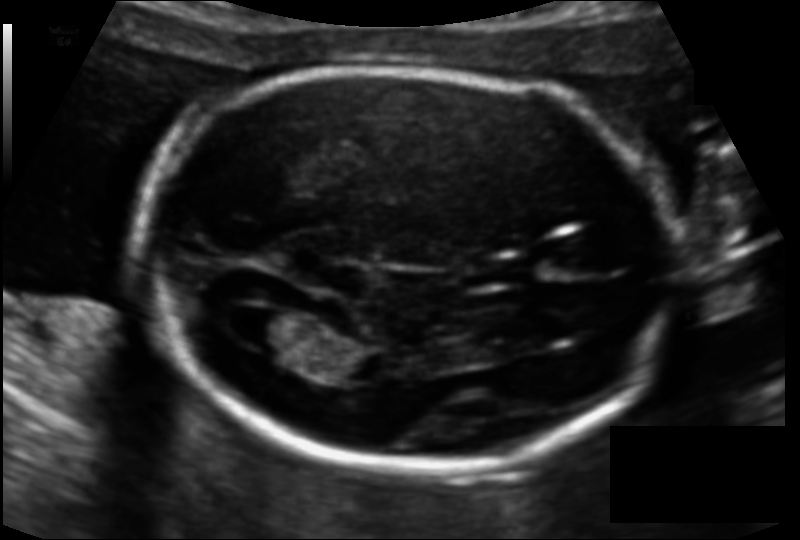
What is the fetal head circumference? Image width is 89.1 mm.

168.7 mm